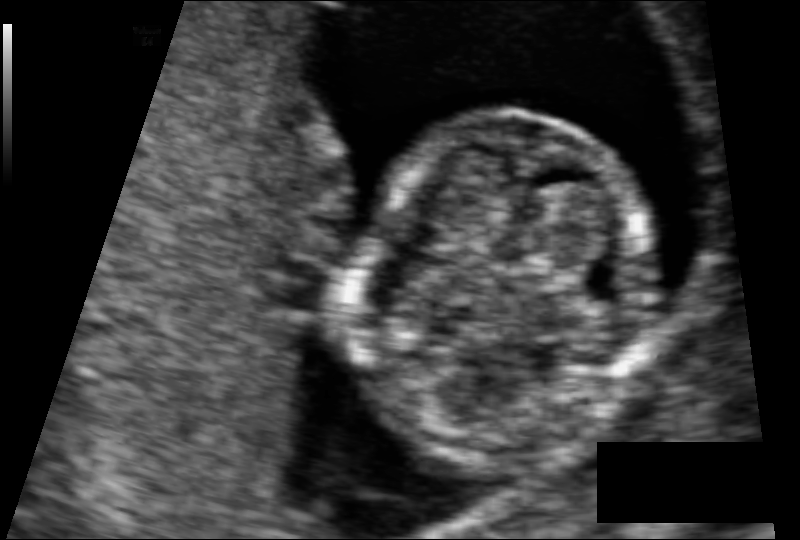
Fetal head ultrasound. Image width: 58.9 mm. Give [x1,y1,x2,y2] bounding boxes for each visible structure among: fetal head, CSP, LV.

Head: [358,112,657,464]